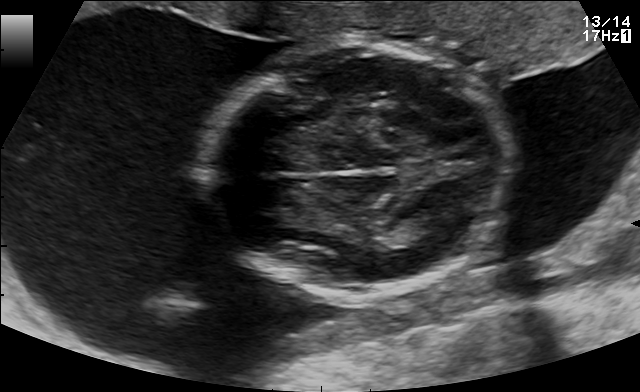
Fetal brain, trans-thalamic plane. Give [x1,y1,x2,y2] bounding boxes for each visible structure among: fetal head, CSP, LV.

Head: [205,45,509,297]
Lateral ventricle: [395,202,453,245]